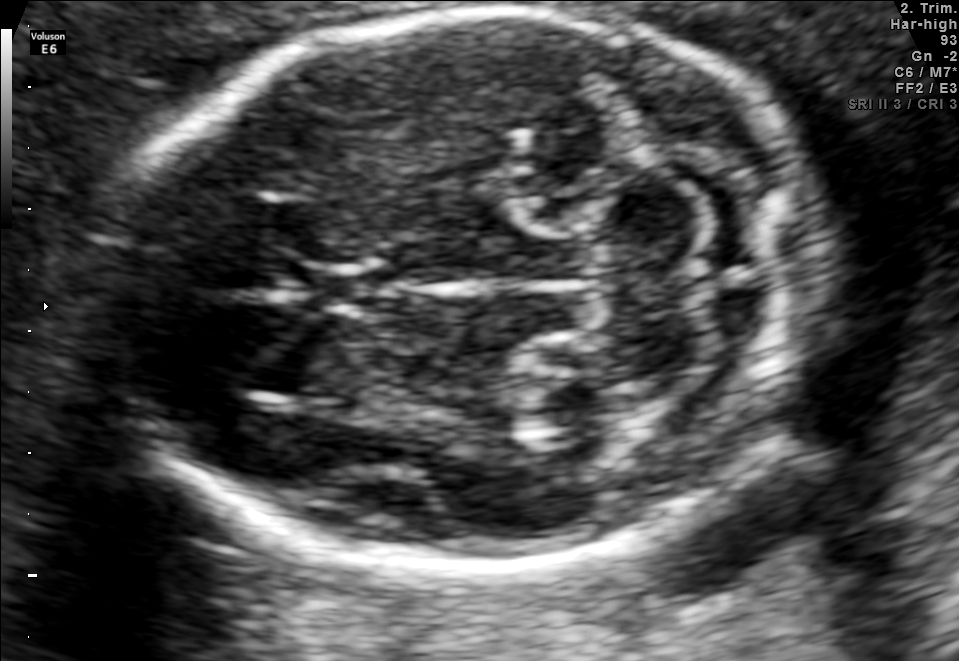
Fetal brain, trans-cerebellum plane. Locate the cavum septum pellucidum.

CSP: [308,266,399,312]